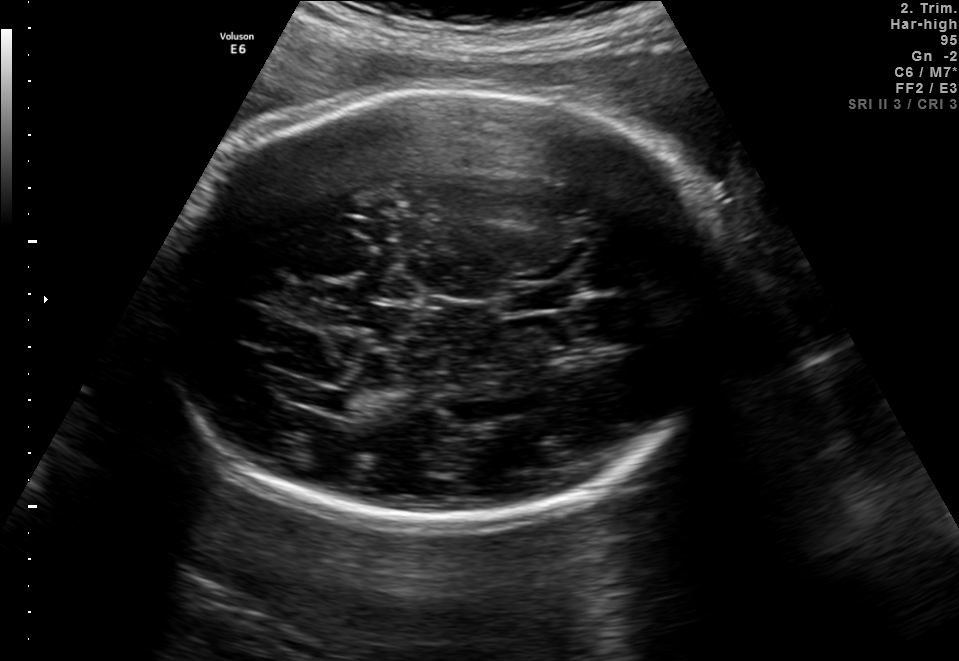
In this fetal brain, trans-thalamic plane, give the bounding box of the lateral ventricle.

[284,377,357,419]